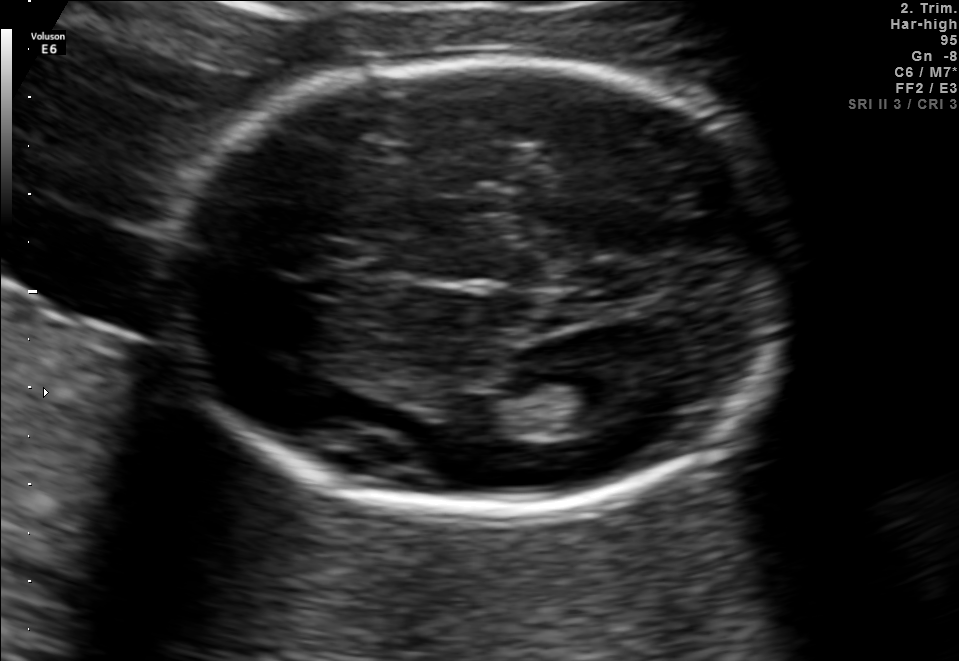
Fetal brain, trans-thalamic plane. Where is the fetal head?

Head bounding box: [161,58,792,513]